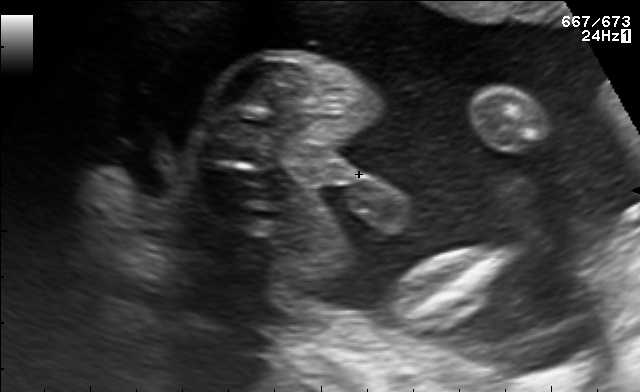
Identify the standard plane in this ultrasound image: fetal abdomen, fetal brain, fetal femur, fetal thorax, maternal cervix, or other. If it's fetal brain and one of the three standard brain planes (trans-thalamic, trans-cerebellum, trans-ventricular), name which.

Other